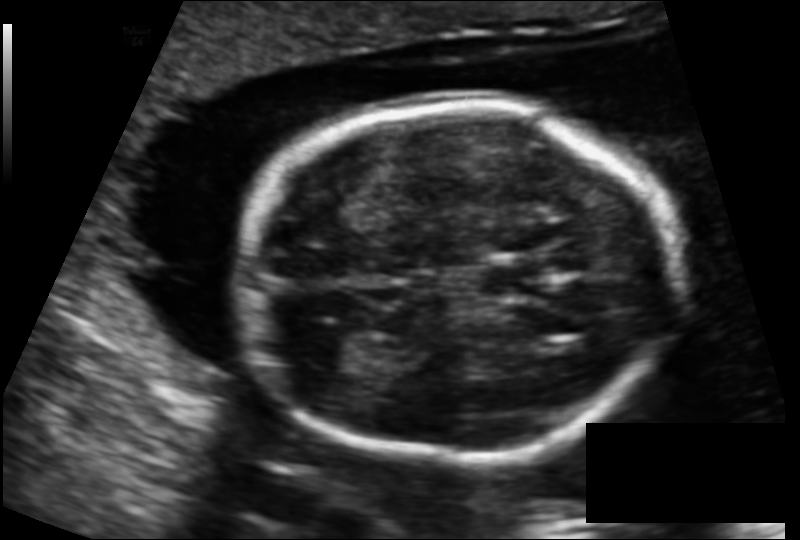
Estimate the fetal head circumference from this 2D ultrasound.

Head circumference: 166.7 mm (image width 104.4 mm).